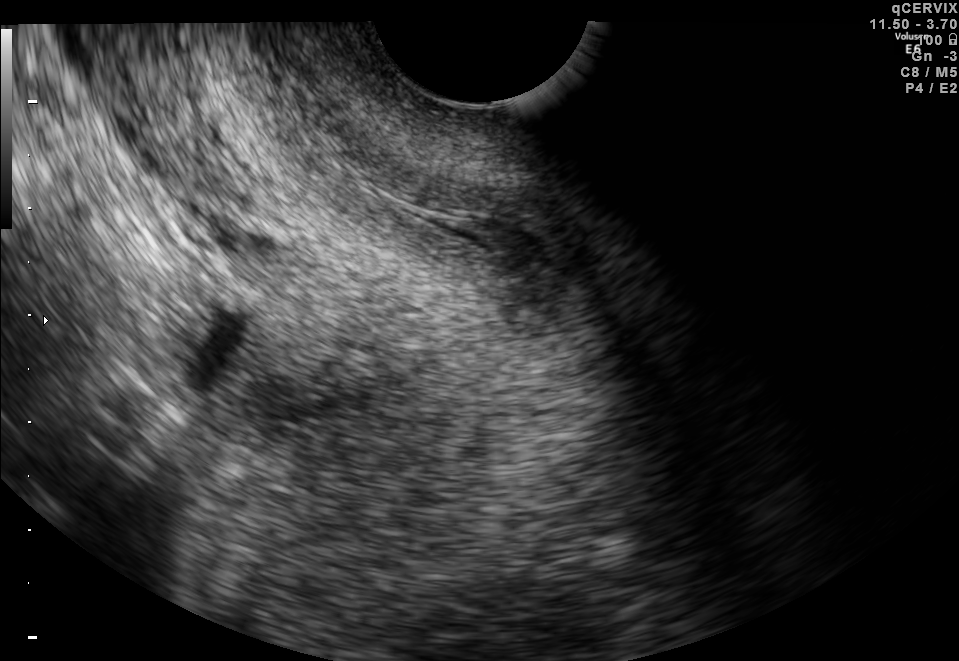
This is a 2D ultrasound frame. Does it show fetal abdomen, fetal brain, fetal femur, fetal thorax, maternal cervix, or other? If it's fetal brain and one of the three standard brain planes (trans-thalamic, trans-cerebellum, trans-ventricular), name which.

Maternal cervix